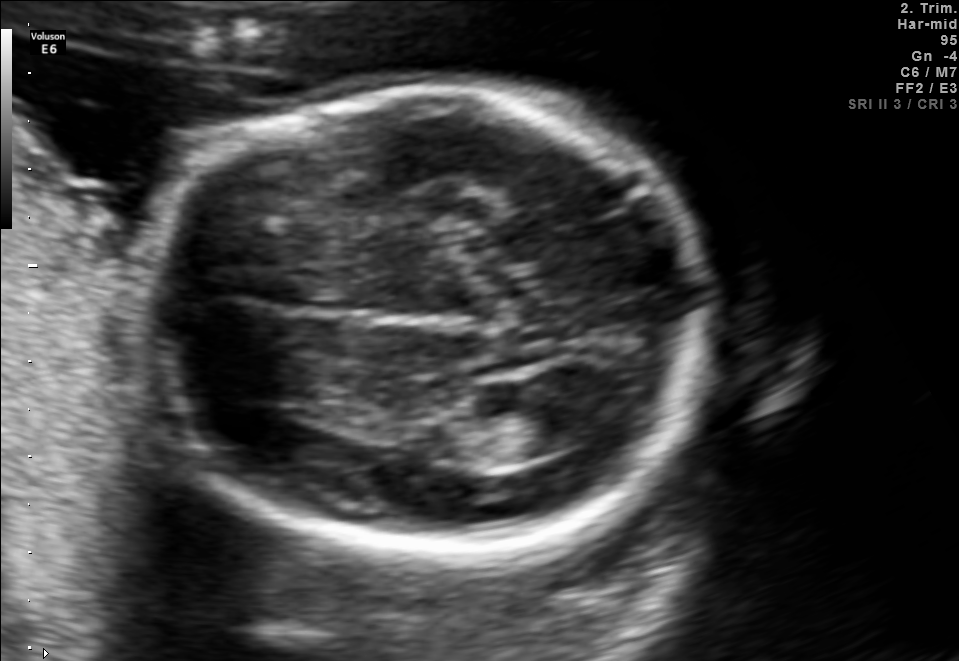
In this fetal brain, trans-ventricular plane, give bounding boxes for the head outline, cavum septum pellucidum (CSP), and lateral ventricle (LV), where visible.

Head: [135,77,730,570]